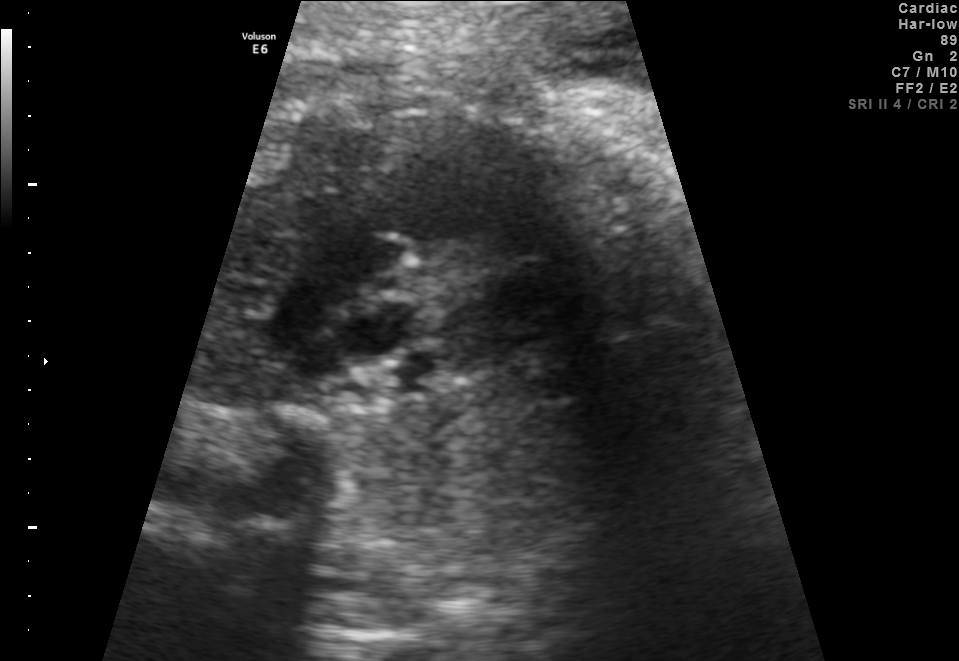
This is a 2D ultrasound frame. Does it show fetal abdomen, fetal brain, fetal femur, fetal thorax, maternal cervix, or other? If it's fetal brain and one of the three standard brain planes (trans-thalamic, trans-cerebellum, trans-ventricular), name which.

Fetal thorax